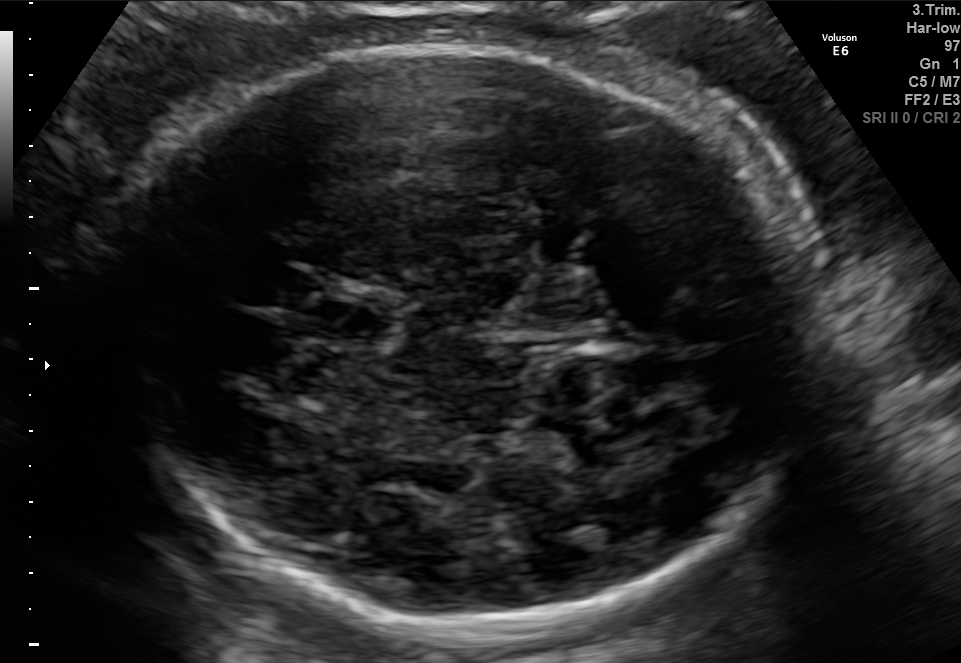
In this fetal brain, trans-thalamic plane, give the bounding box of the fetal head.

[124,43,803,634]